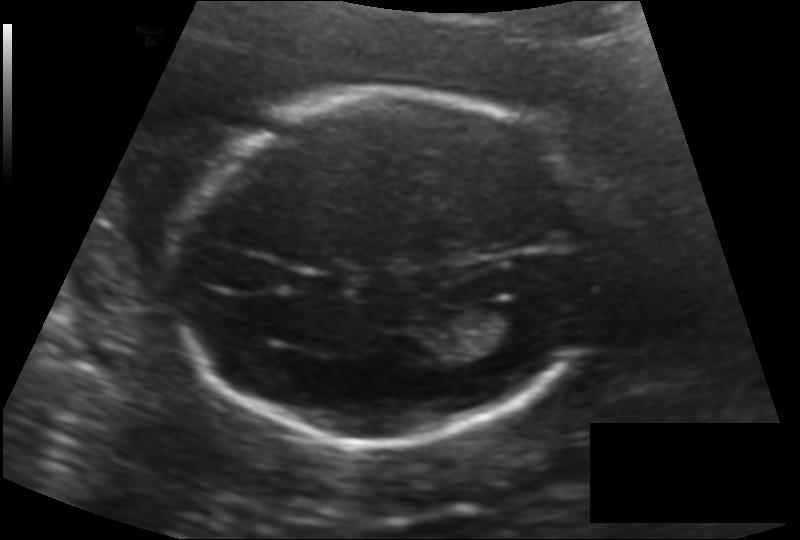
Fetal head ultrasound. Image width: 112.2 mm. Locate the fetal head.

Head: [169,91,594,445]